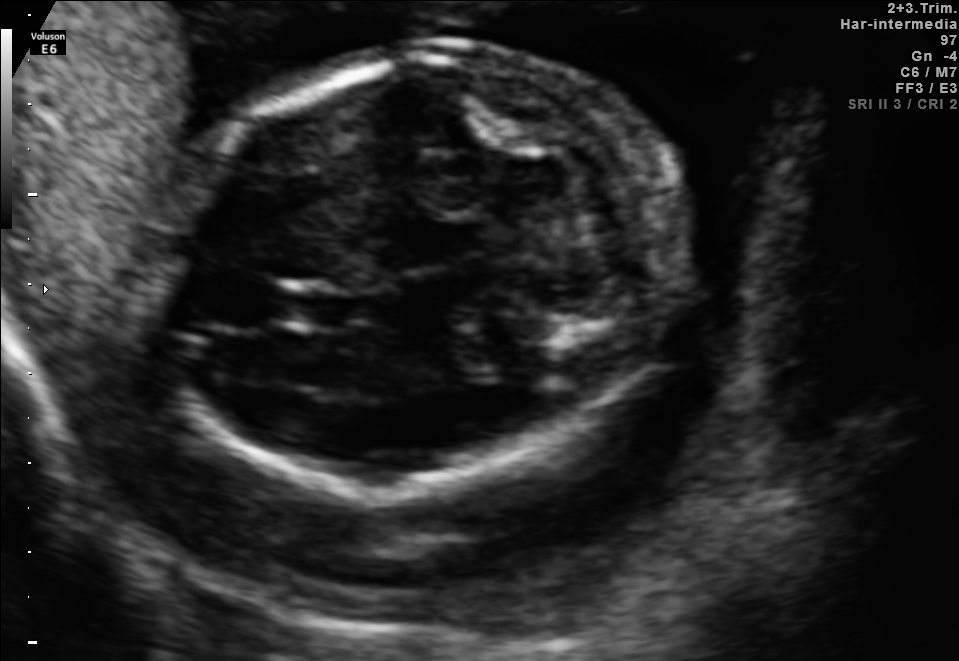
Fetal brain, trans-cerebellum plane. Locate the cavum septum pellucidum.

CSP: [278,283,352,331]